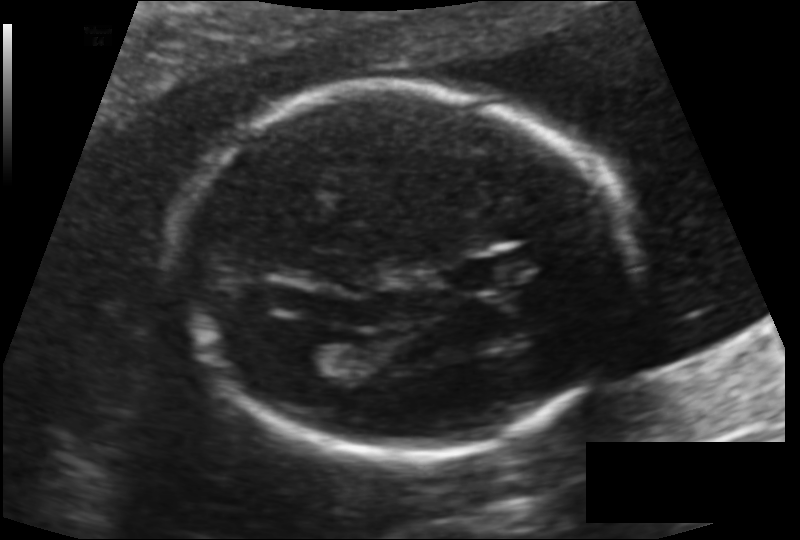
Fetal head ultrasound. Image width: 104.6 mm. Locate the fetal head.

Head: [190,92,628,457]